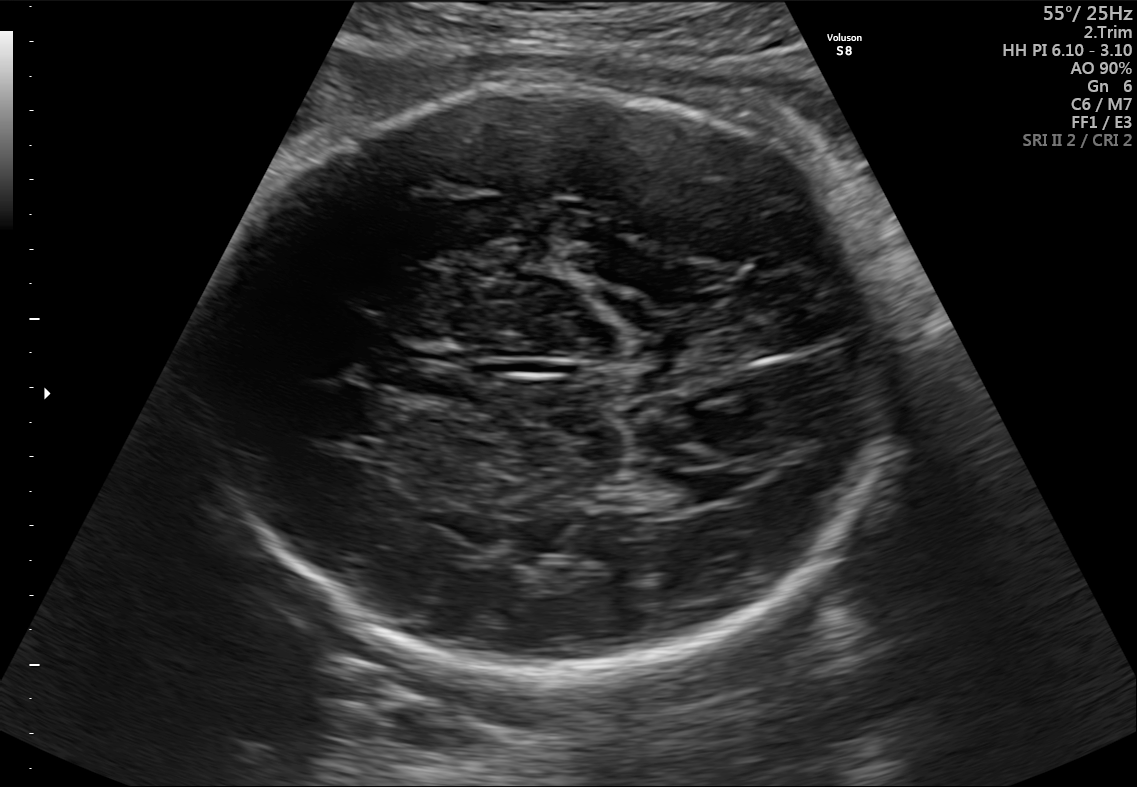
Fetal brain, trans-thalamic plane. Where is the fetal head?

Head bounding box: [189,85,892,686]